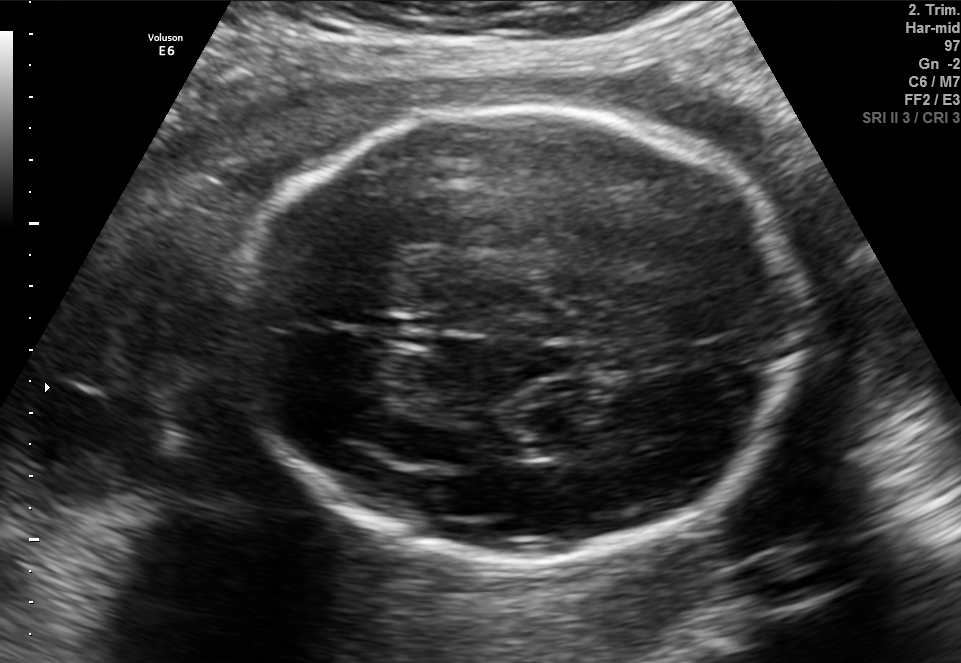
Classify this ultrasound image as one of these — fetal abdomen, fetal brain, fetal femur, fetal thorax, maternal cervix, or other. If it's fetal brain and one of the three standard brain planes (trans-thalamic, trans-cerebellum, trans-ventricular), name which.

Fetal brain (trans-thalamic plane)